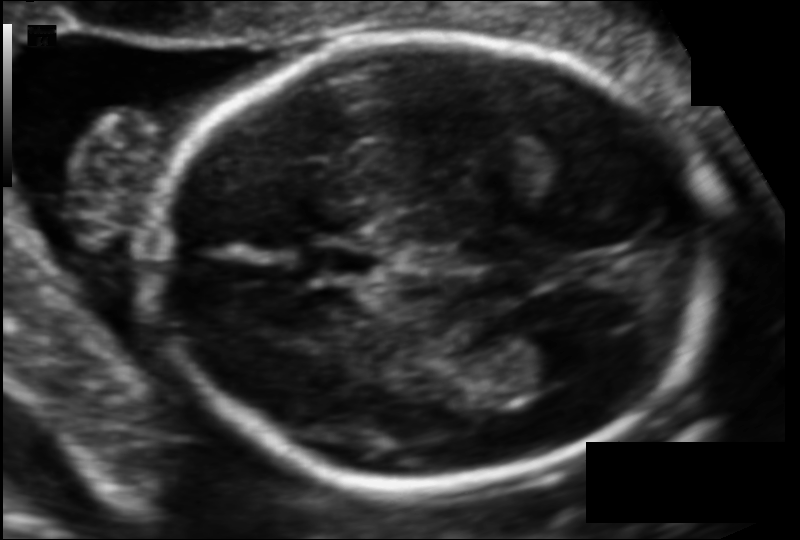
Fetal head ultrasound. Image width: 81.4 mm. Where is the cavum septum pellucidum?

CSP bounding box: [310,245,384,279]